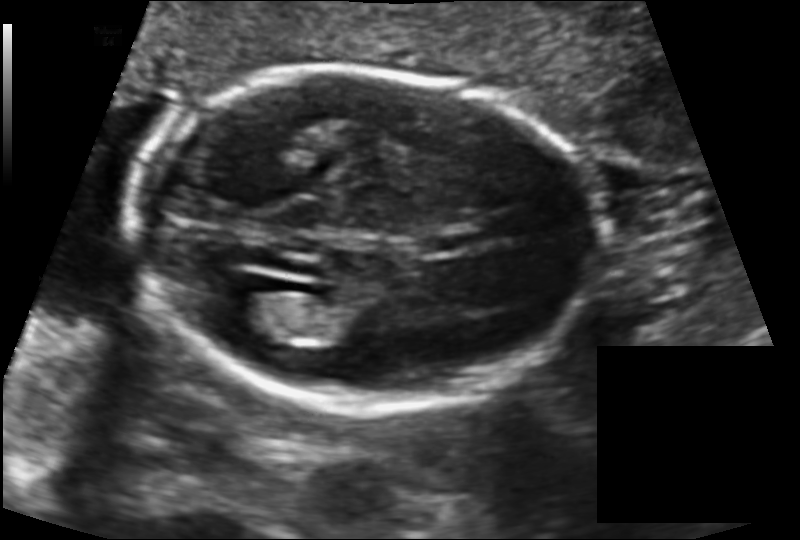
In this fetal head ultrasound, give the bounding box of the fetal head. Image width: 105.0 mm.

[133,73,604,410]